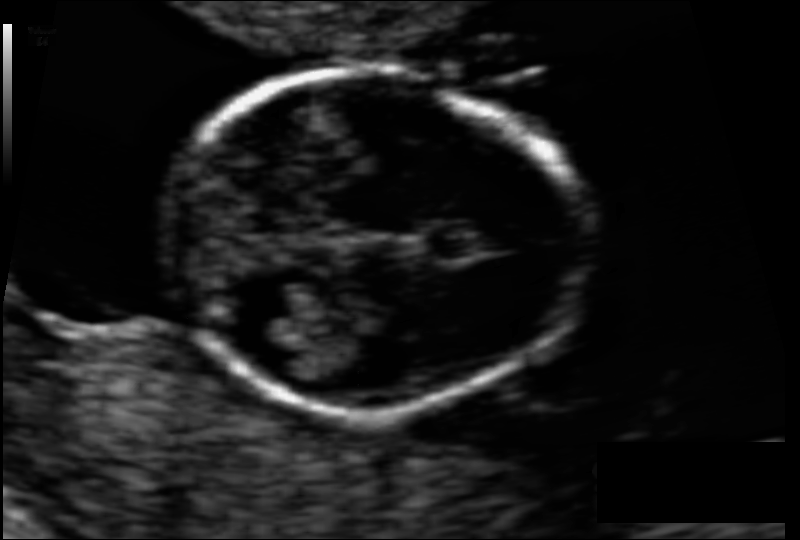
Measure the fetal head circumference shown in this ultrasound image. Image width: 52.1 mm.

Head circumference: 79.1 mm.